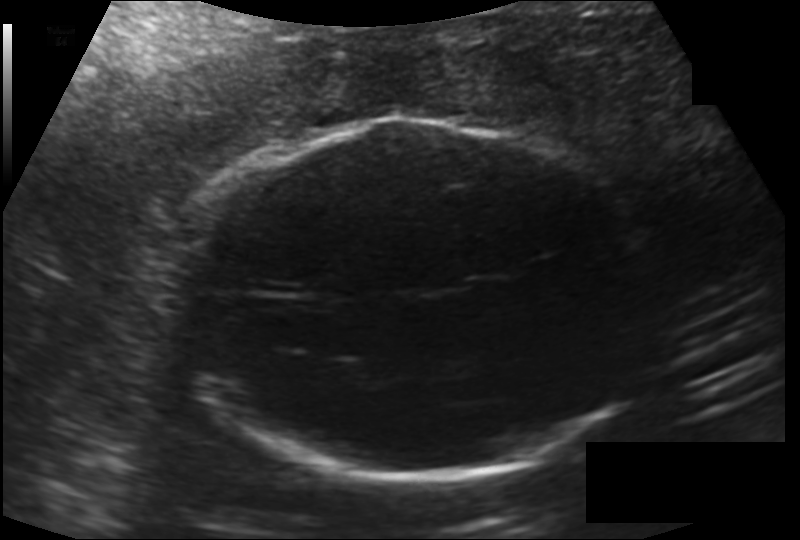
Fetal head ultrasound. Image width: 140.8 mm. Give [x1,y1,x2,y2] bounding boxes for each visible structure among: fetal head, CSP, LV.

Head: [169,119,653,475]